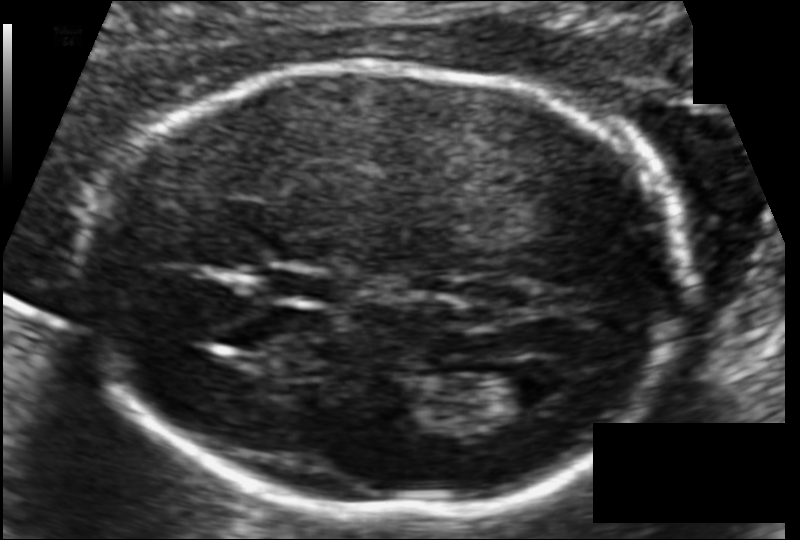
What is the fetal head circumference? Image width is 81.8 mm.

173.3 mm